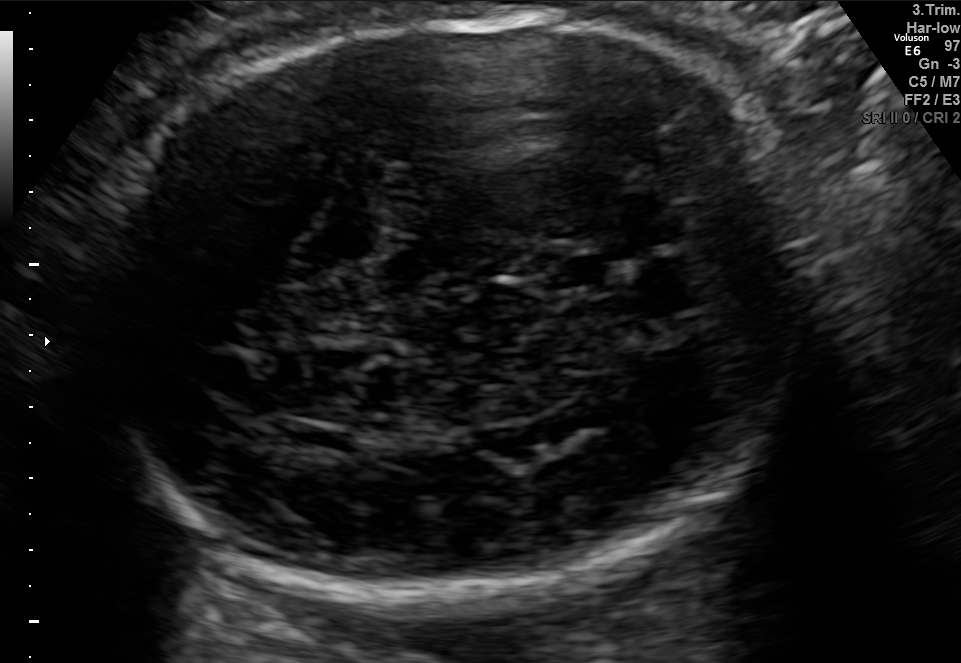
Fetal brain, trans-thalamic plane. Give [x1,y1,x2,y2] bounding boxes for each visible structure among: fetal head, CSP, LV.

Head: [86,8,815,585]
CSP: [547,253,607,291]
Lateral ventricle: [283,417,351,460]